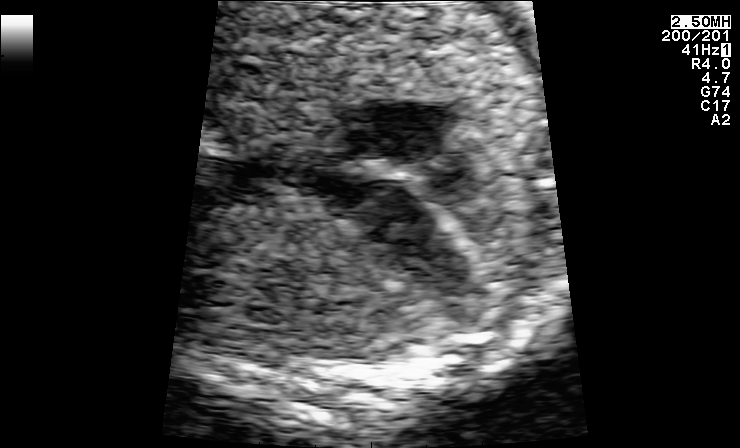
Classify this ultrasound image as one of these — fetal abdomen, fetal brain, fetal femur, fetal thorax, maternal cervix, or other. If it's fetal brain and one of the three standard brain planes (trans-thalamic, trans-cerebellum, trans-ventricular), name which.

Fetal thorax